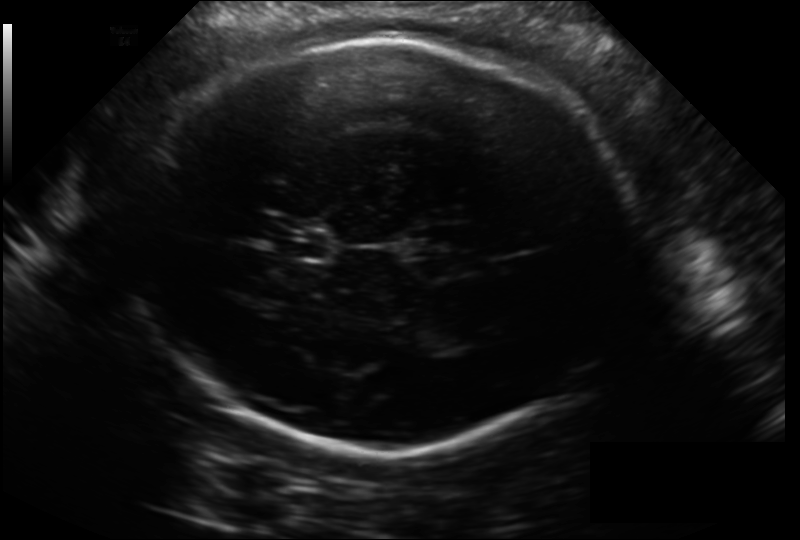
From this fetal ultrasound, estimate the head circumference (image width 168.5 mm).

Head circumference: 311.4 mm.